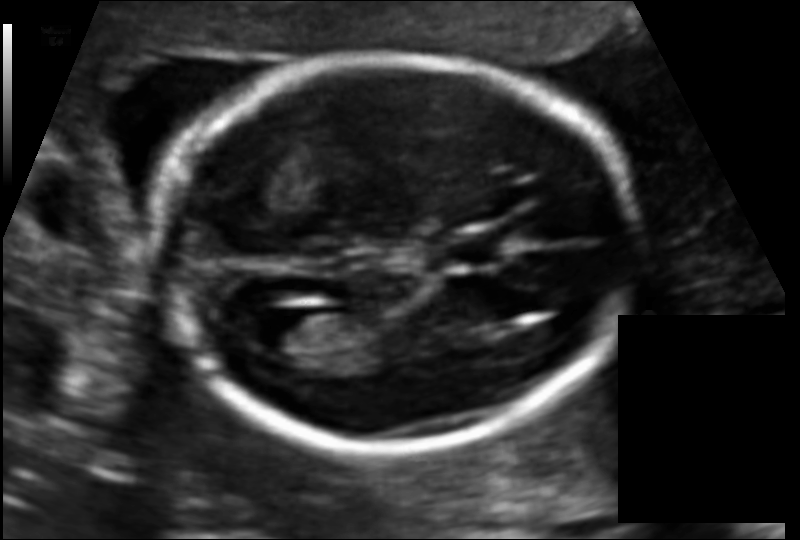
Estimate the fetal head circumference from this 2D ultrasound. Image width: 87.1 mm.

Head circumference: 157.7 mm.